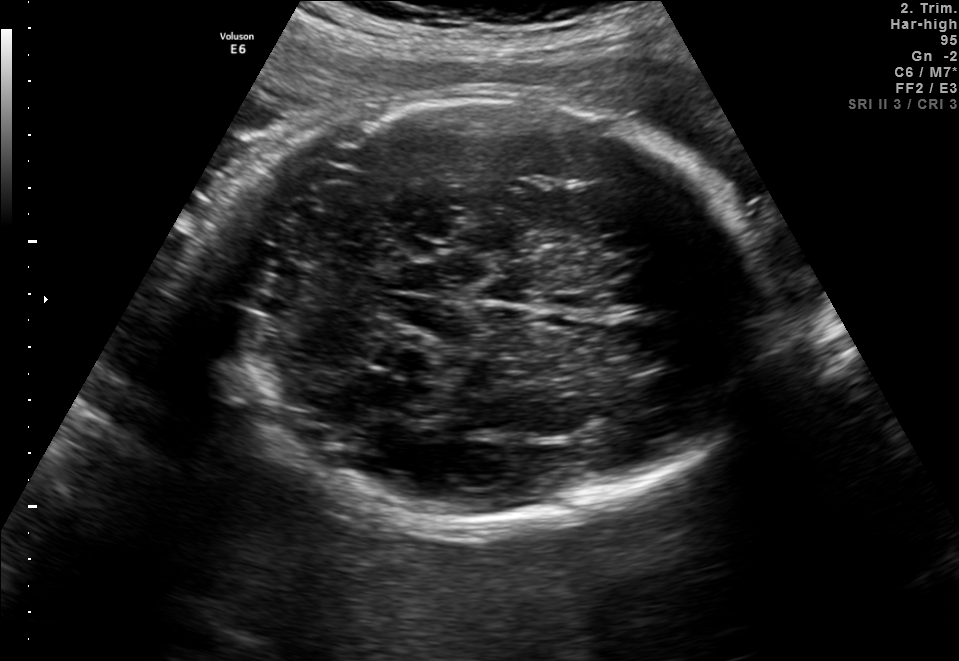
In this fetal brain, trans-cerebellum plane, give the bounding box of the fetal head.

[222,98,753,523]